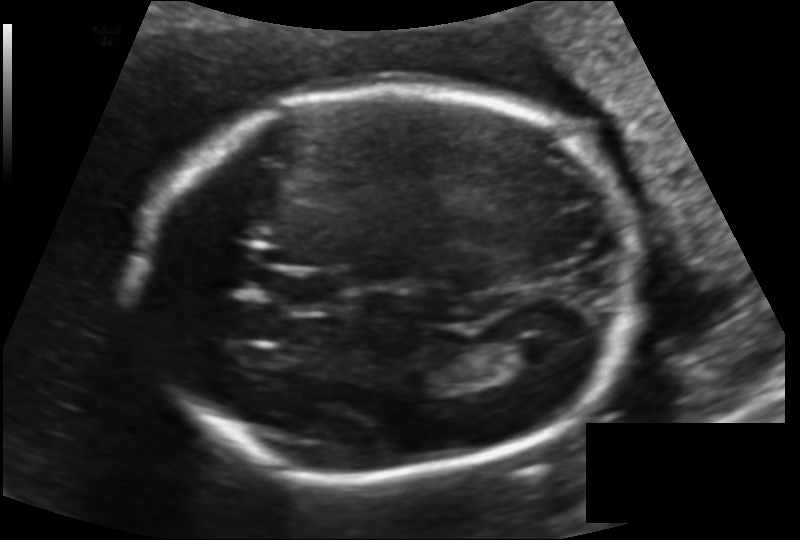
Fetal head ultrasound. Image width: 115.0 mm. Locate the cavum septum pellucidum.

CSP: [270,270,347,313]